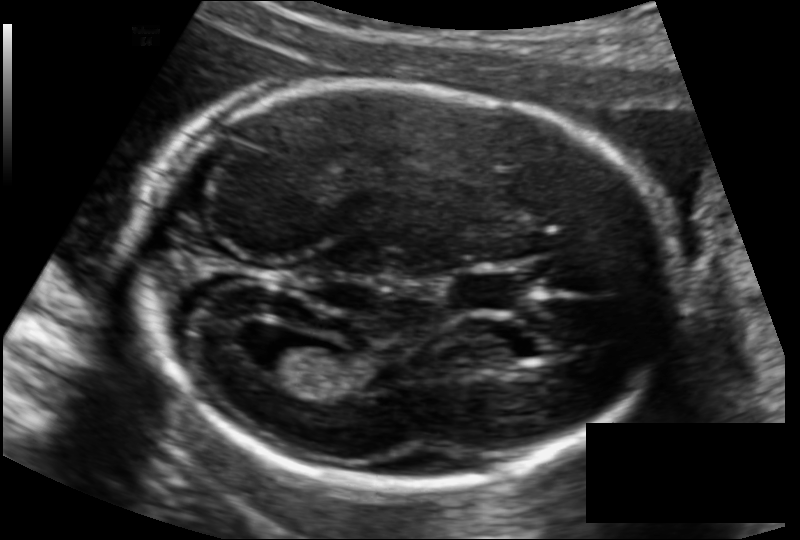
Fetal head ultrasound. Image width: 97.7 mm. Where is the lateral ventricle?

Lateral ventricle bounding box: [249,325,329,388]